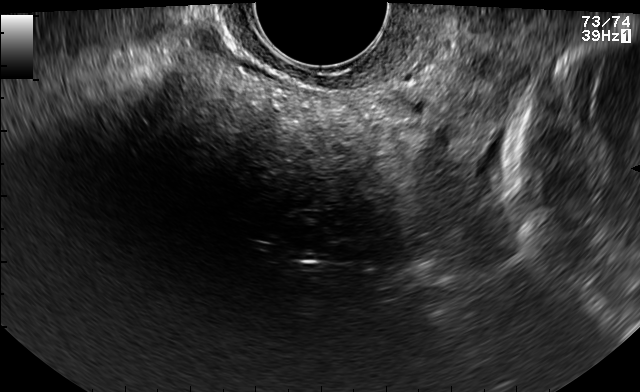
Classify this ultrasound image as one of these — fetal abdomen, fetal brain, fetal femur, fetal thorax, maternal cervix, or other. If it's fetal brain and one of the three standard brain planes (trans-thalamic, trans-cerebellum, trans-ventricular), name which.

Maternal cervix